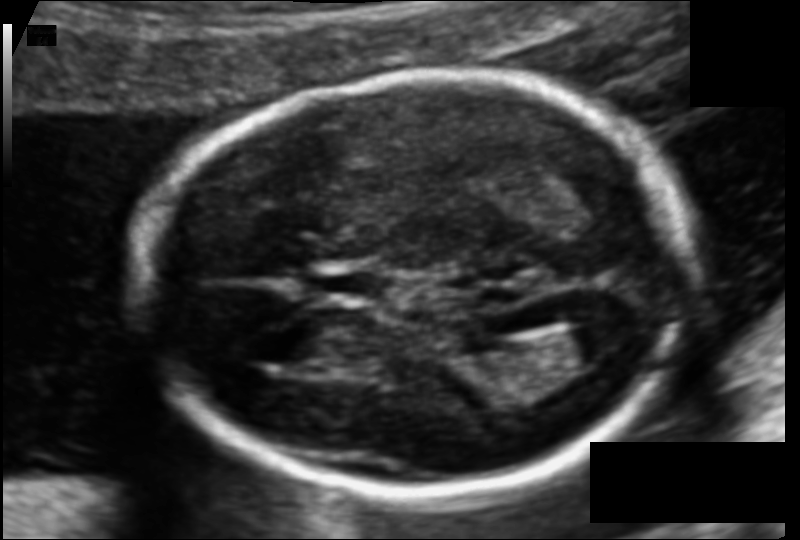
Fetal head ultrasound. Image width: 83.7 mm. Locate the cavum septum pellucidum.

CSP: [315,270,382,297]